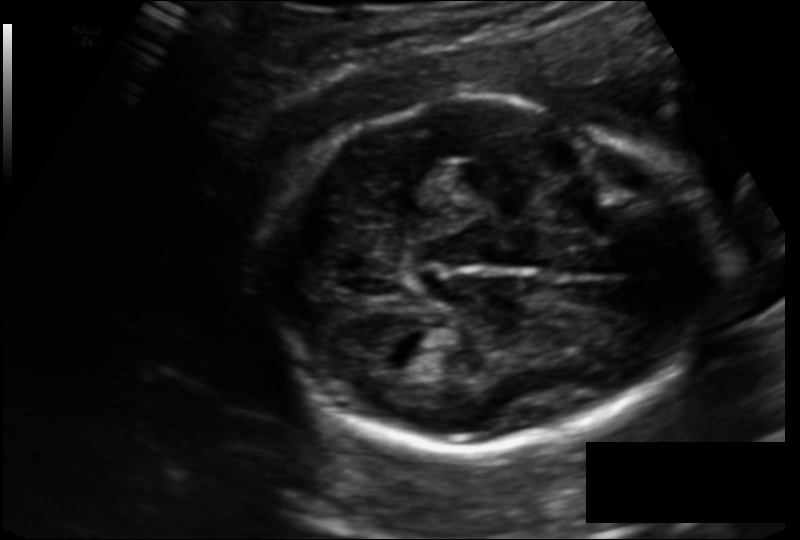
Fetal head ultrasound. Image width: 107.7 mm. Locate the fetal head.

Head: [259,97,711,454]